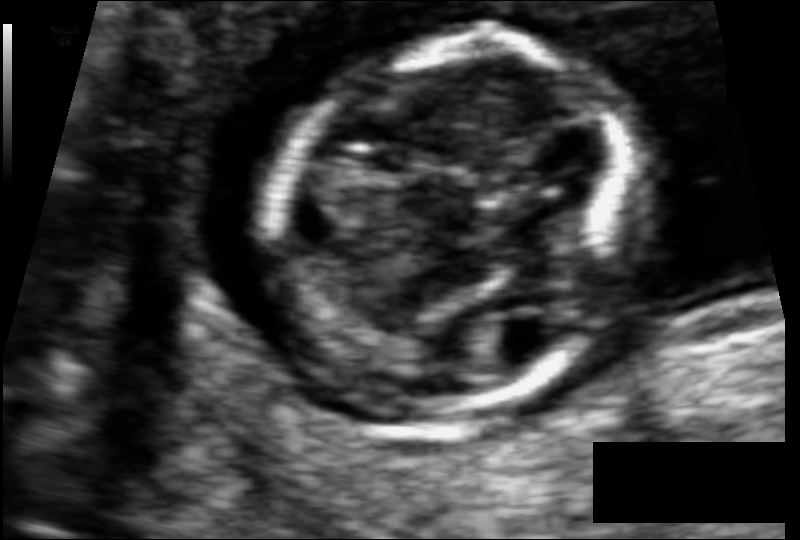
Fetal head ultrasound. Image width: 49.9 mm. Give [x1,y1,x2,y2] bounding boxes for each visible structure among: fetal head, CSP, LV.

Head: [269,33,636,415]